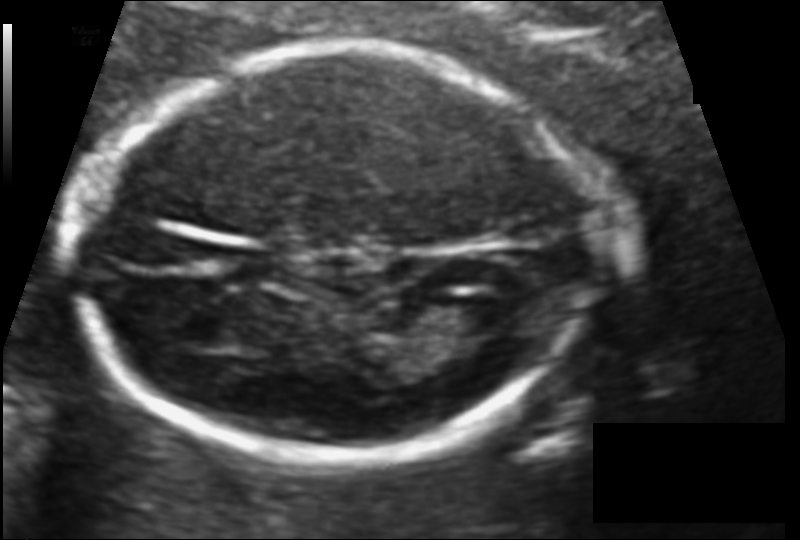
Estimate the fetal head circumference from this 2D ultrasound.

Head circumference: 151.8 mm (image width 81.3 mm).